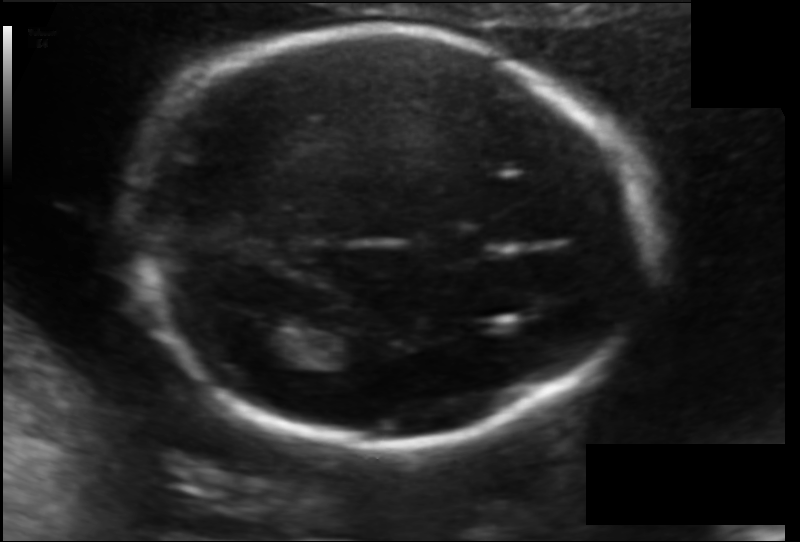
From this fetal ultrasound, estimate the head circumference (image width 91.4 mm).

Head circumference: 174.5 mm.